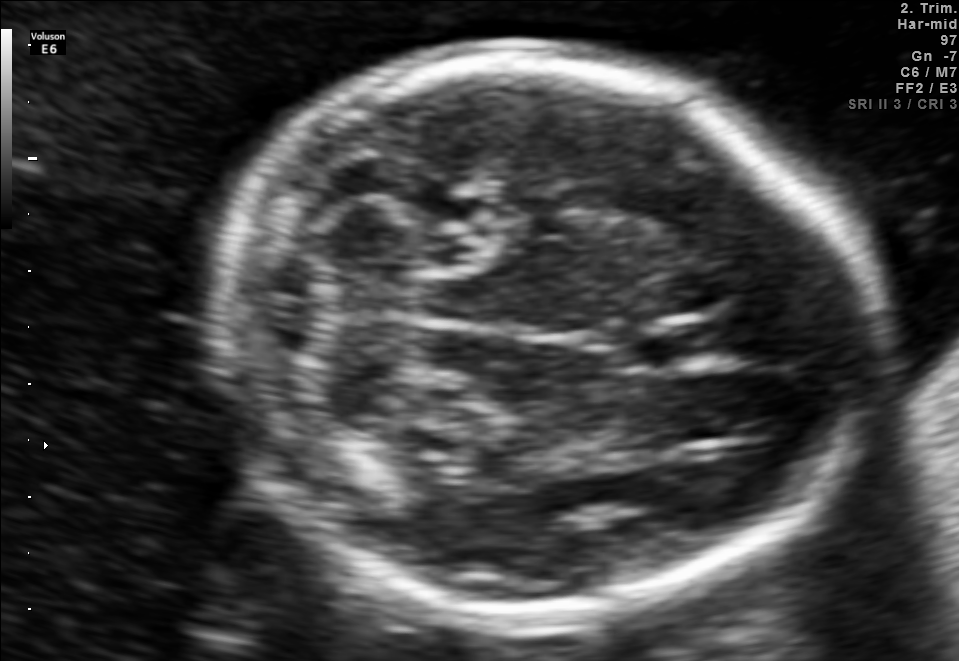
Fetal brain, trans-cerebellum plane. Locate the fetal head.

Head: [214,59,867,618]